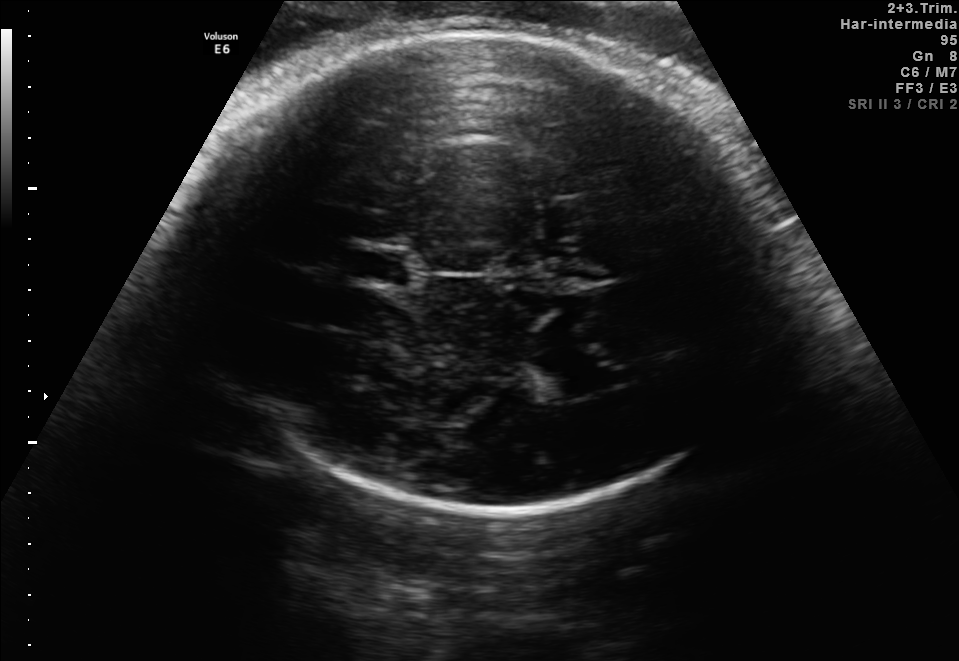
Fetal brain, trans-thalamic plane. Where is the lateral ventricle?

Lateral ventricle bounding box: [525,343,605,407]